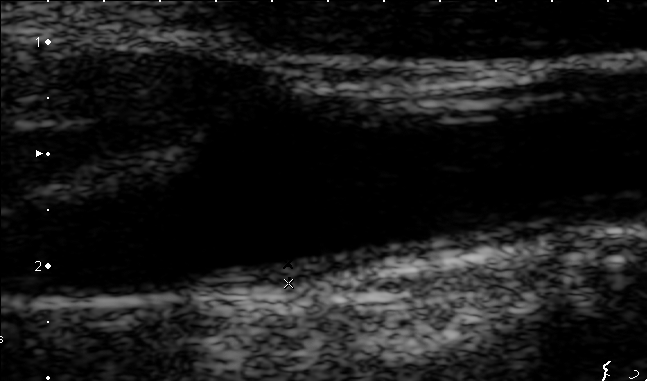
Classify this ultrasound image as one of these — fetal abdomen, fetal brain, fetal femur, fetal thorax, maternal cervix, or other. If it's fetal brain and one of the three standard brain planes (trans-thalamic, trans-cerebellum, trans-ventricular), name which.

Other